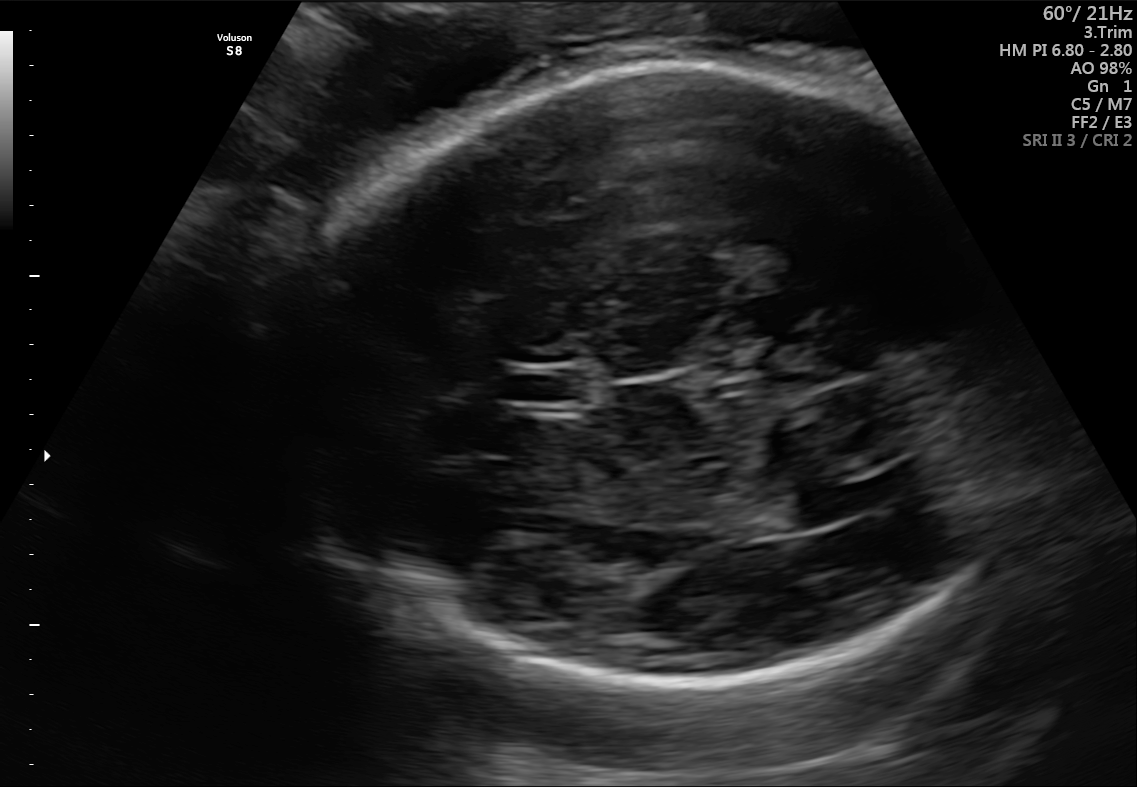
Fetal brain, trans-thalamic plane. Locate the fetal head.

Head: [256,63,1016,686]